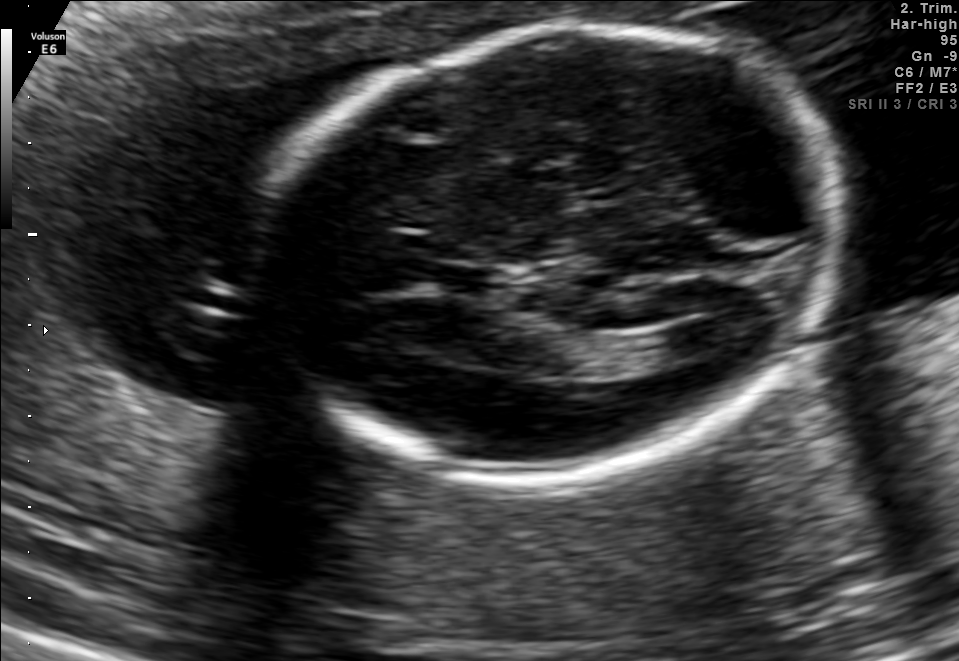
Which standard ultrasound plane is shown: fetal abdomen, fetal brain, fetal femur, fetal thorax, maternal cervix, or other? If it's fetal brain and one of the three standard brain planes (trans-thalamic, trans-cerebellum, trans-ventricular), name which.

Fetal brain